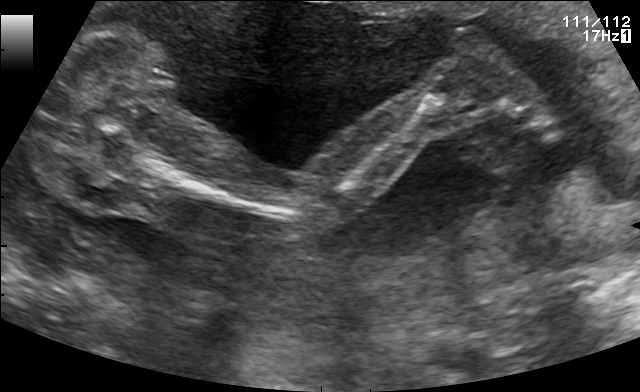
Which standard ultrasound plane is shown: fetal abdomen, fetal brain, fetal femur, fetal thorax, maternal cervix, or other? If it's fetal brain and one of the three standard brain planes (trans-thalamic, trans-cerebellum, trans-ventricular), name which.

Fetal femur